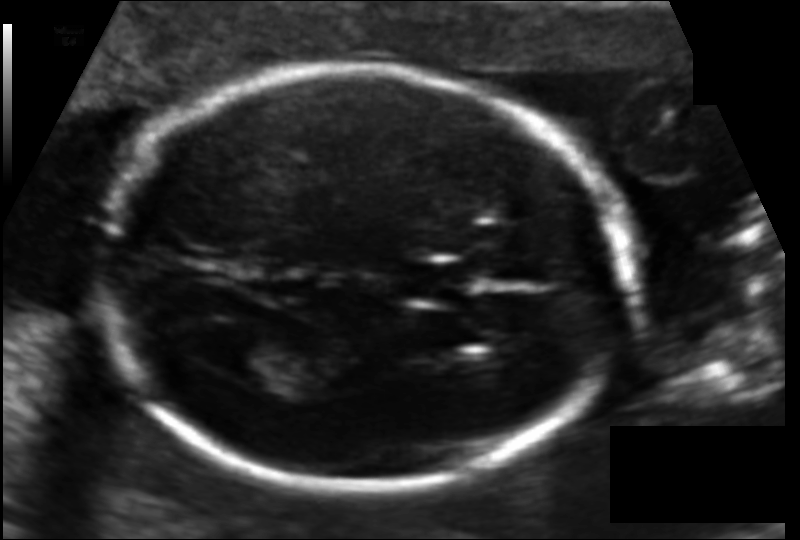
Fetal head ultrasound. Image width: 91.0 mm. Give [x1,y1,x2,y2] bounding boxes for each visible structure among: fetal head, CSP, LV.

Head: [102,69,630,489]
CSP: [402,257,475,305]
Lateral ventricle: [202,324,286,387]